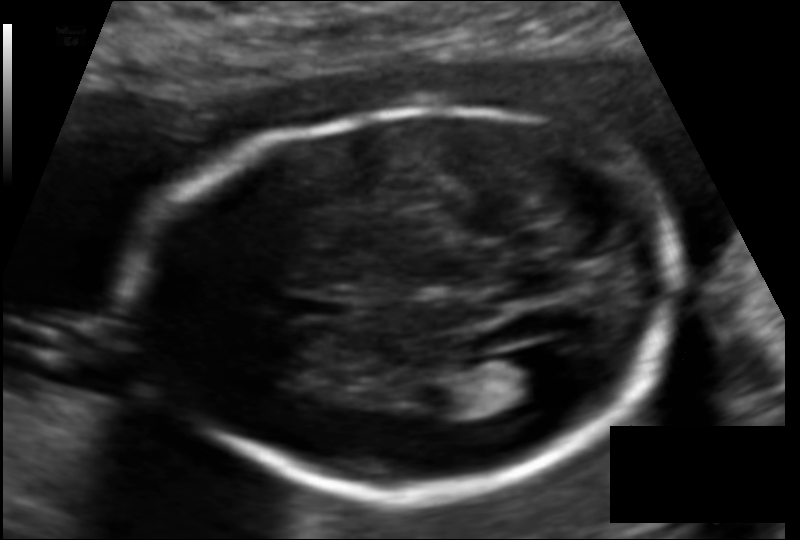
From this fetal ultrasound, estimate the head circumference (image width 91.1 mm).

Head circumference: 176.0 mm.